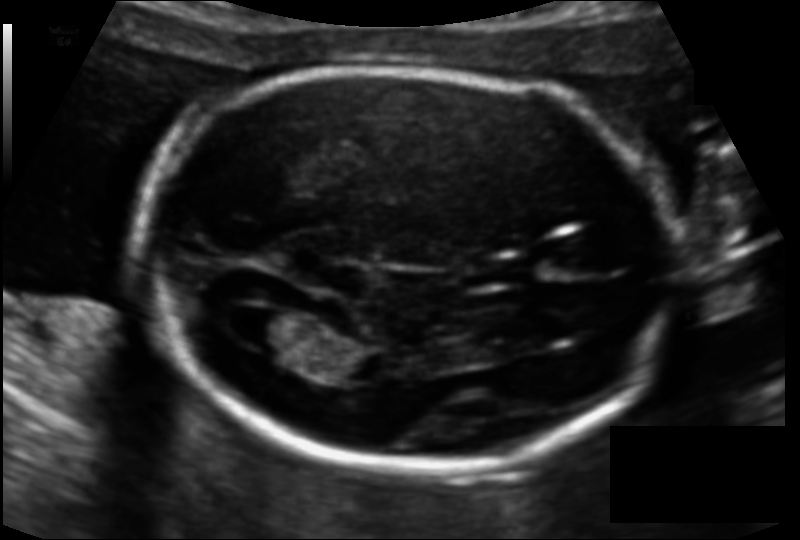
Fetal head ultrasound. Image width: 89.1 mm. Locate the lateral ventricle.

Lateral ventricle: [222,297,297,355]